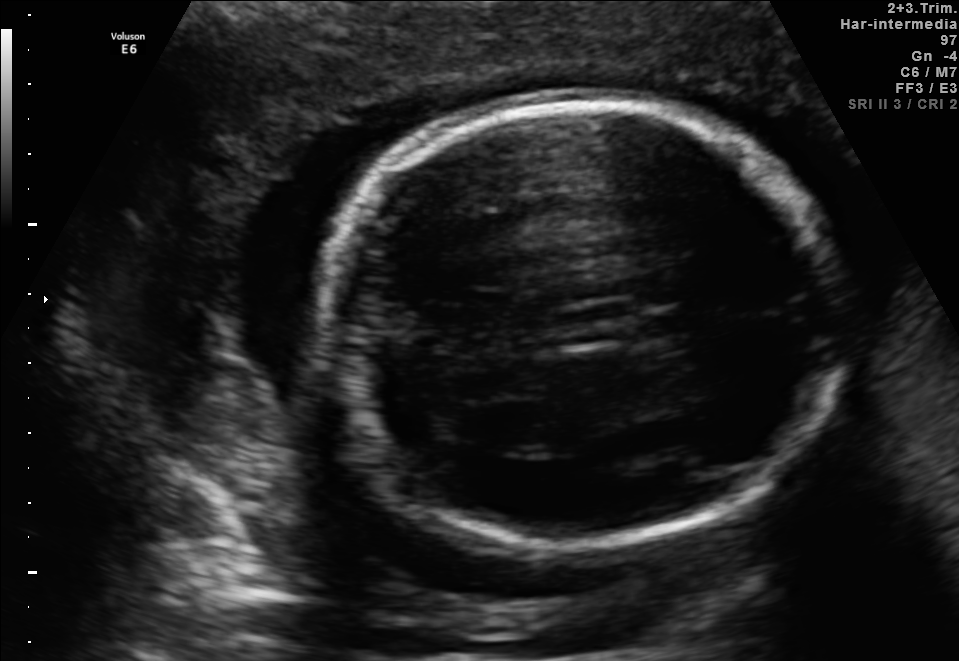
Fetal brain, trans-thalamic plane. Where is the fetal head?

Head bounding box: [319,94,840,545]